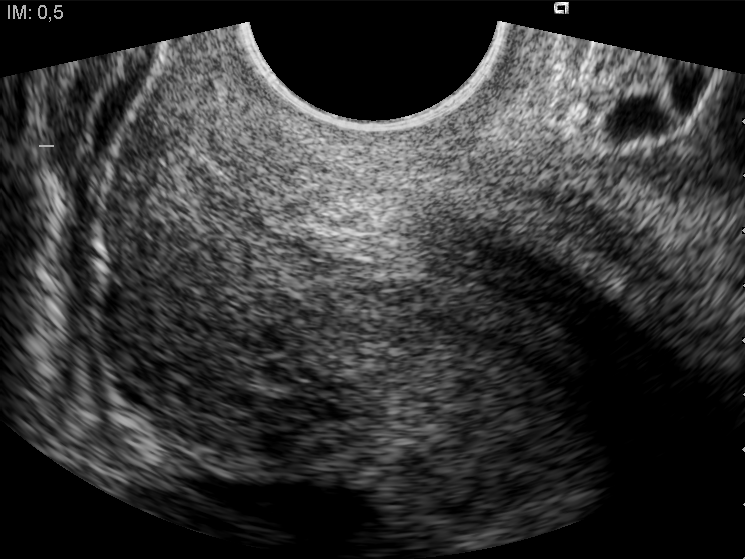
Classify this ultrasound image as one of these — fetal abdomen, fetal brain, fetal femur, fetal thorax, maternal cervix, or other. If it's fetal brain and one of the three standard brain planes (trans-thalamic, trans-cerebellum, trans-ventricular), name which.

Maternal cervix